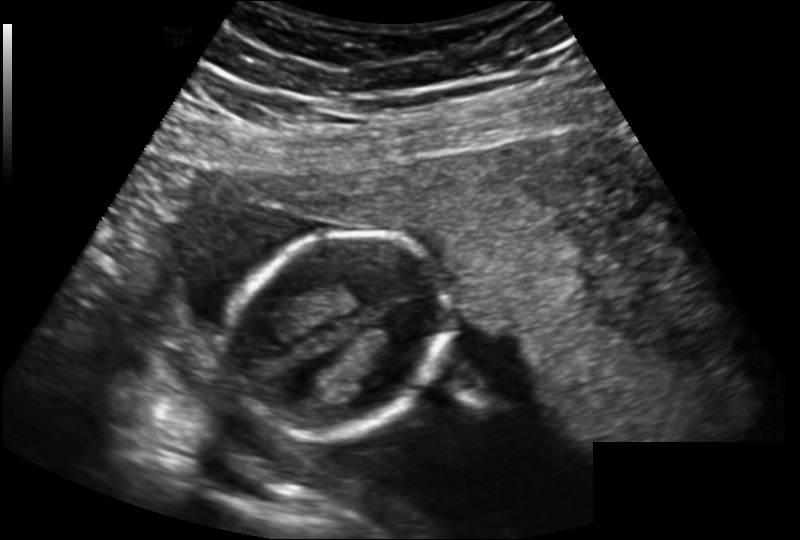
Fetal head ultrasound. Image width: 146.2 mm. Locate the fetal head and, if visible, the cavum septum pellucidum (CSP) and lateral ventricle (LV). Give bounding boxes as [x1,y1,x2,y2].

Head: [228,232,450,435]